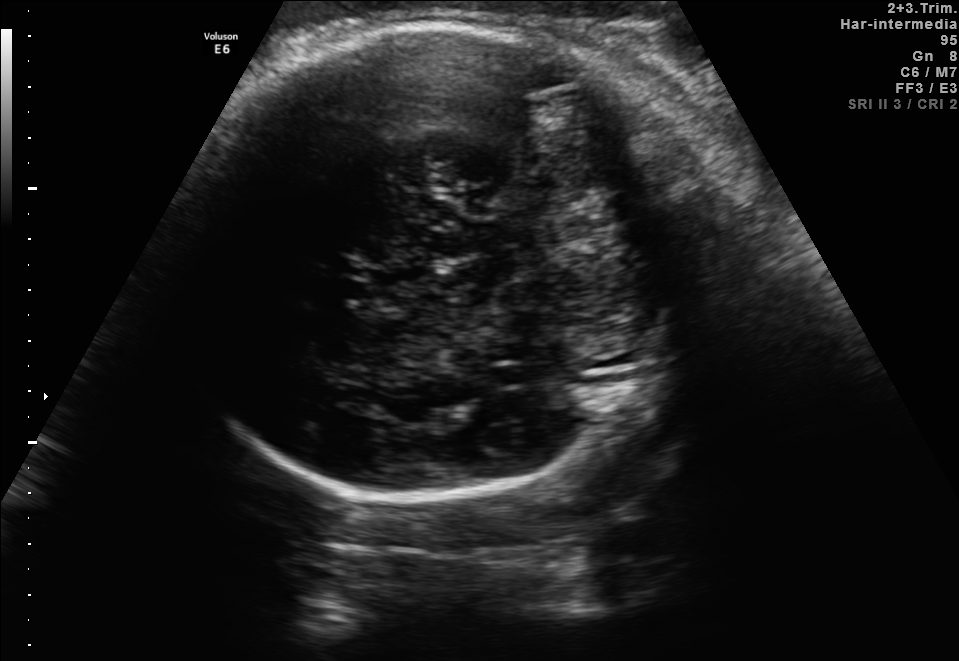
Fetal brain, trans-cerebellum plane. Give [x1,y1,x2,y2] bounding boxes for each visible structure among: fetal head, CSP, LV.

Head: [172,21,687,500]